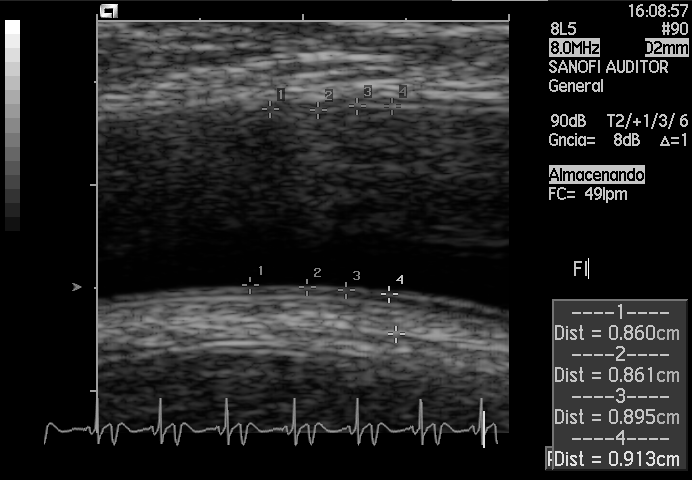
Which standard ultrasound plane is shown: fetal abdomen, fetal brain, fetal femur, fetal thorax, maternal cervix, or other? If it's fetal brain and one of the three standard brain planes (trans-thalamic, trans-cerebellum, trans-ventricular), name which.

Other